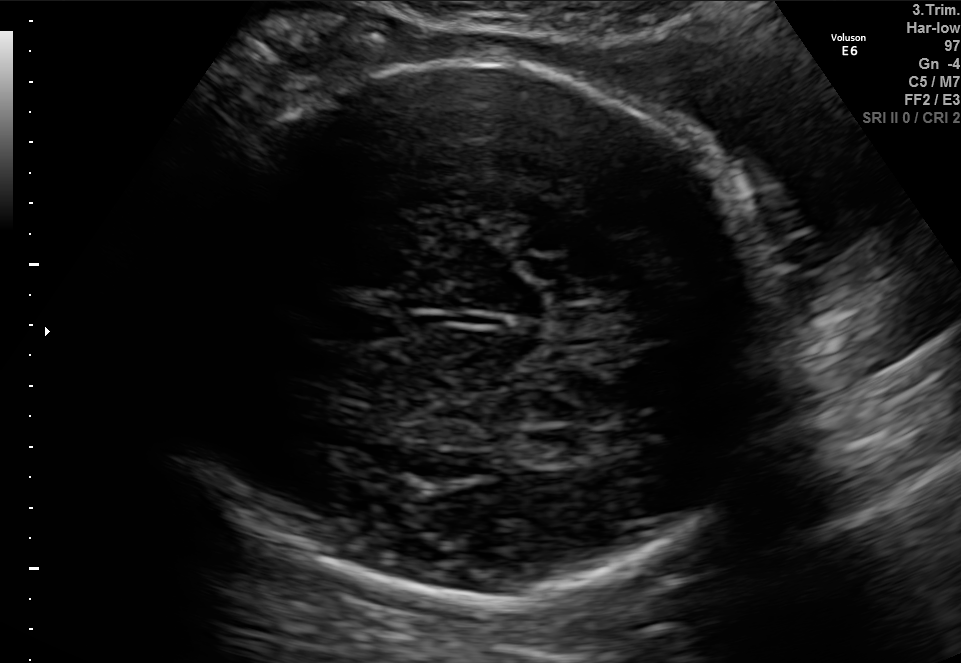
In this fetal brain, trans-thalamic plane, give bounding boxes for the head outline, cavum septum pellucidum (CSP), and lateral ventricle (LV), where visible.

Head: [157,60,774,607]
CSP: [318,312,403,342]
Lateral ventricle: [505,424,586,470]